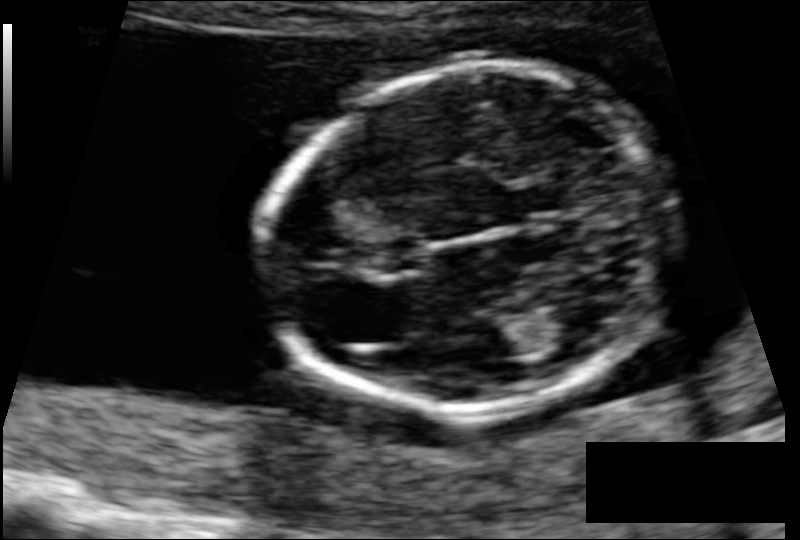
In this fetal head ultrasound, give bounding boxes for the head outline, cavum septum pellucidum (CSP), and lateral ventricle (LV), where visible. Image width: 70.5 mm.

Head: [263,68,674,418]
Lateral ventricle: [537,300,608,351]